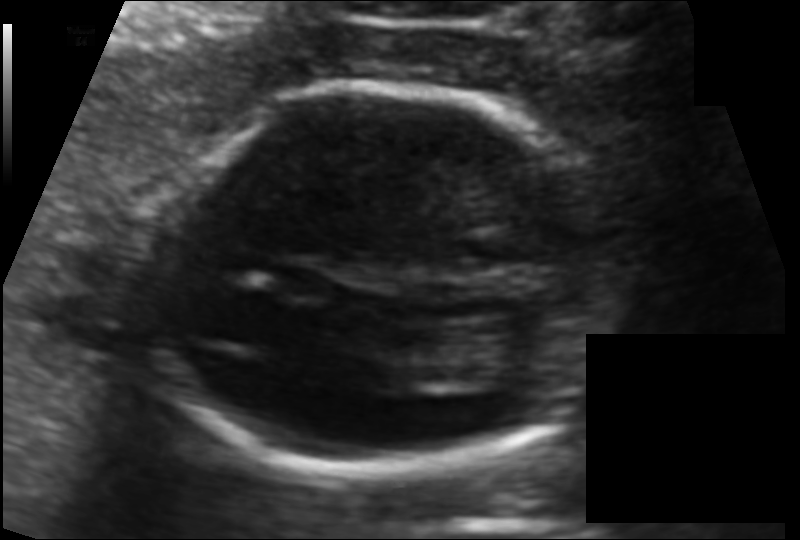
Estimate the fetal head circumference from this 2D ultrasound.

Head circumference: 142.3 mm (image width 80.1 mm).